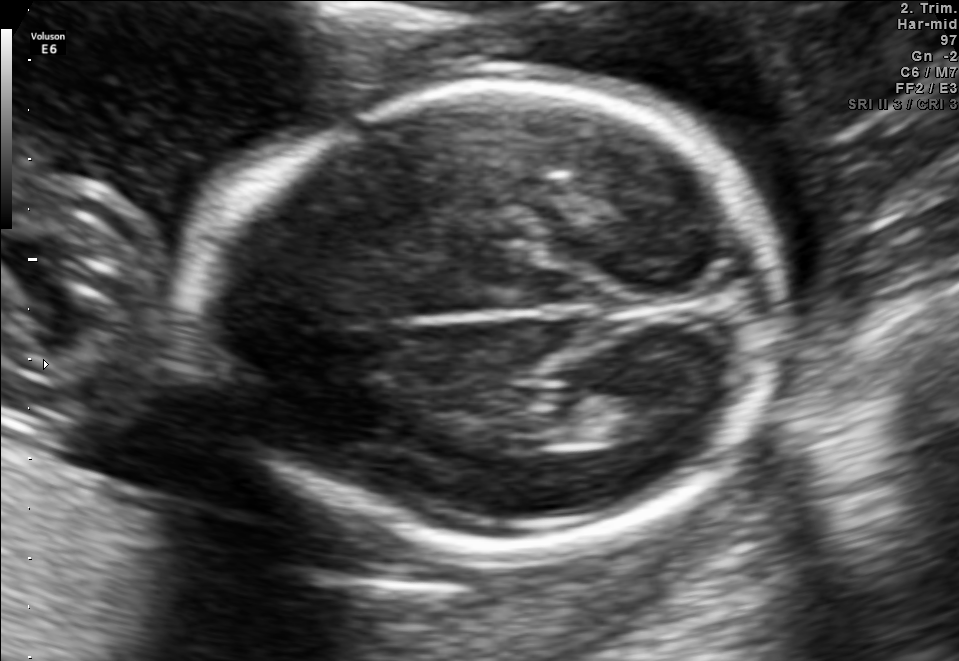
Fetal brain, trans-thalamic plane. Give [x1,y1,x2,y2] bounding boxes for each visible structure among: fetal head, CSP, LV.

Head: [180,80,789,553]
Lateral ventricle: [592,382,702,447]